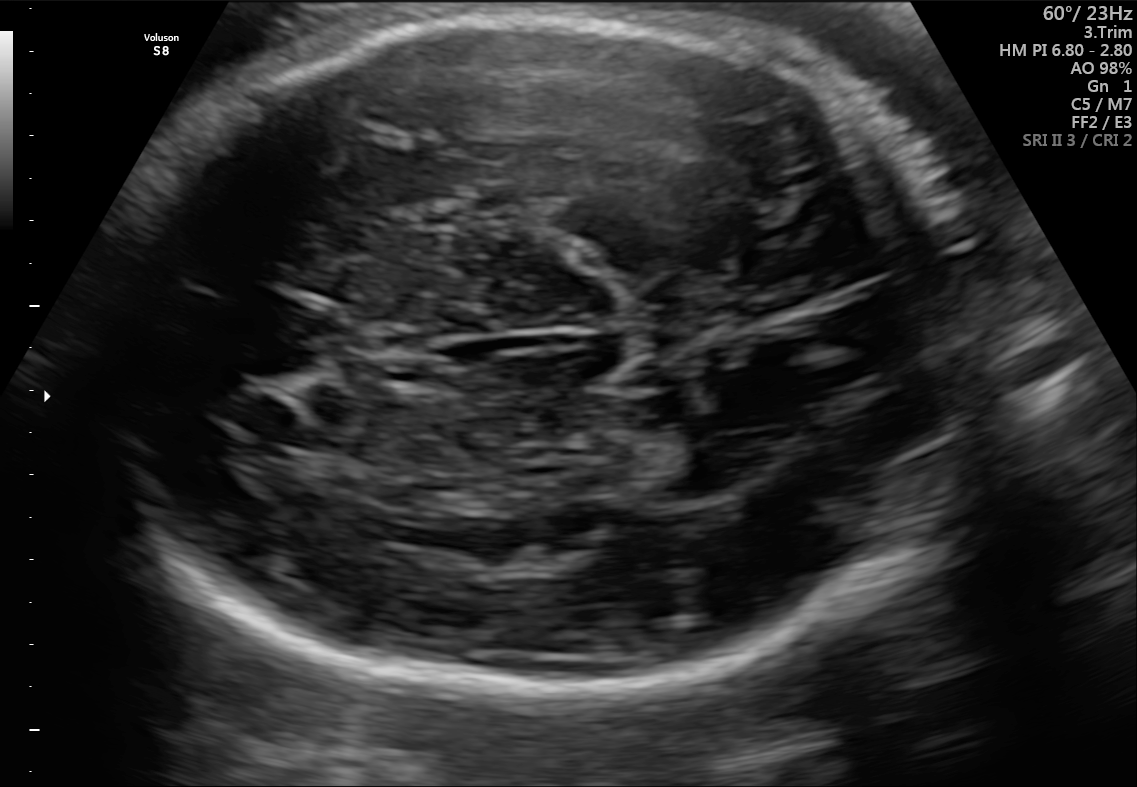
Fetal brain, trans-thalamic plane. Locate the fetal head and, if visible, the cavum septum pellucidum (CSP) and lateral ventricle (LV). Give bounding boxes as [x1,y1,x2,y2].

Head: [75,12,1003,701]